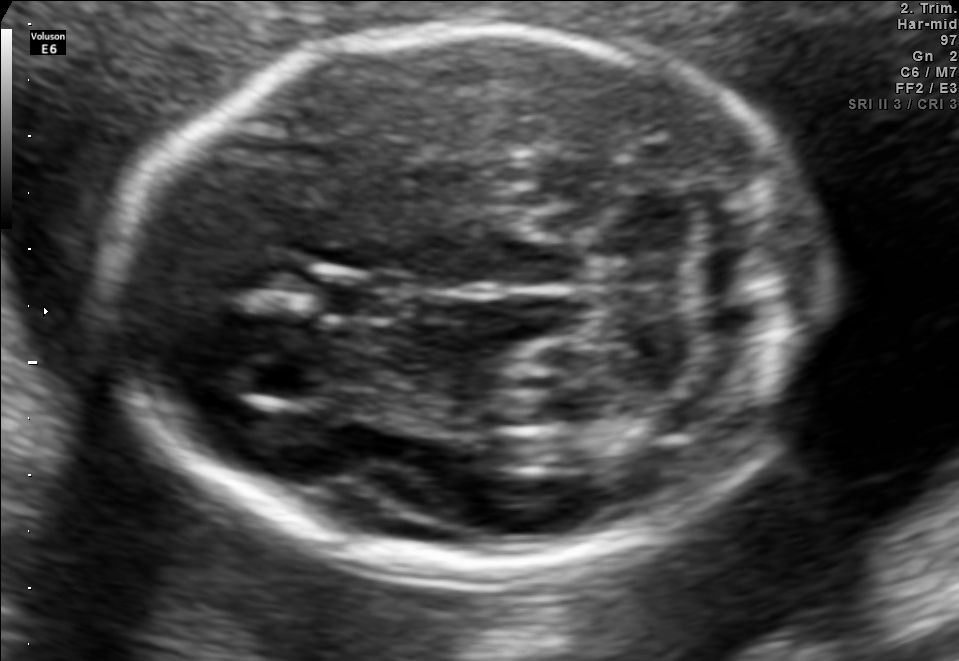
Fetal brain, trans-cerebellum plane. Locate the cavum septum pellucidum.

CSP: [321,275,405,321]